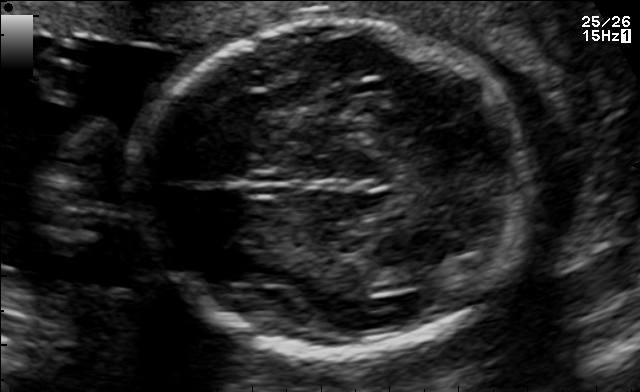
Fetal brain, trans-thalamic plane. Where is the fetal head?

Head bounding box: [137,23,523,354]